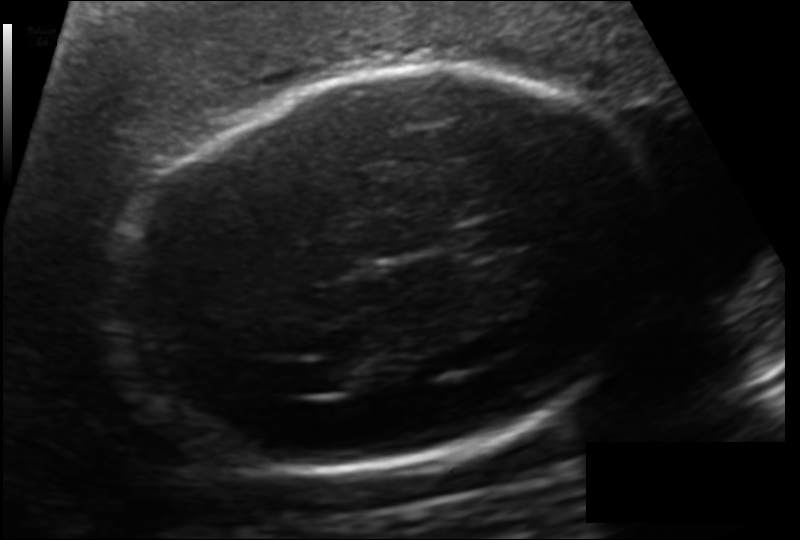
Fetal head ultrasound. Image width: 120.9 mm. Locate the fetal head and, if visible, the cavum septum pellucidum (CSP) and lateral ventricle (LV). Give bounding boxes as [x1,y1,x2,y2].

Head: [110,69,657,471]
CSP: [450,209,527,264]
Lateral ventricle: [309,360,365,392]